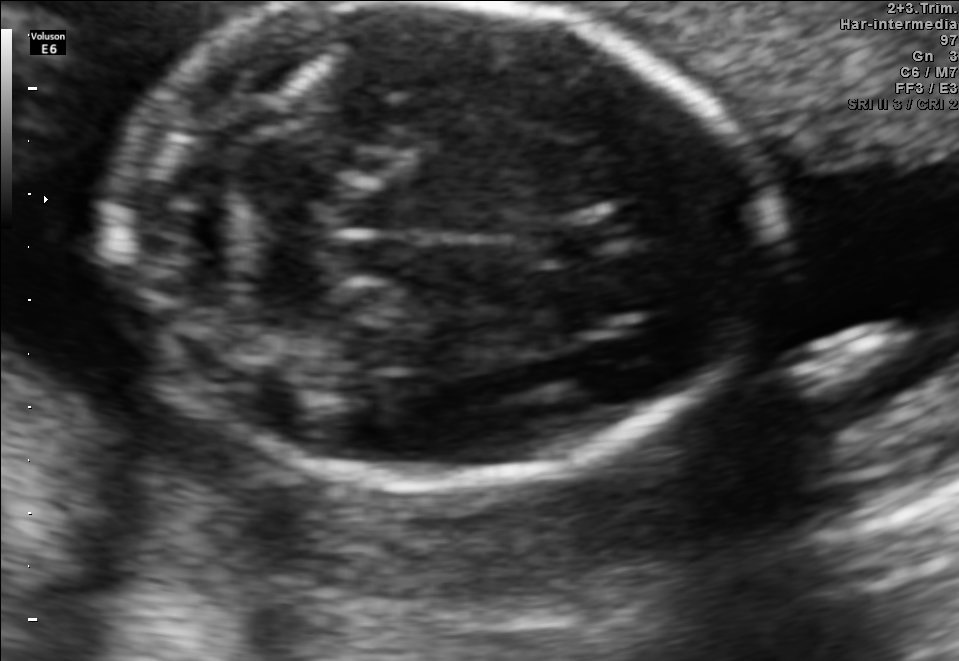
Fetal brain, trans-cerebellum plane. Where is the fetal head?

Head bounding box: [108,5,763,482]